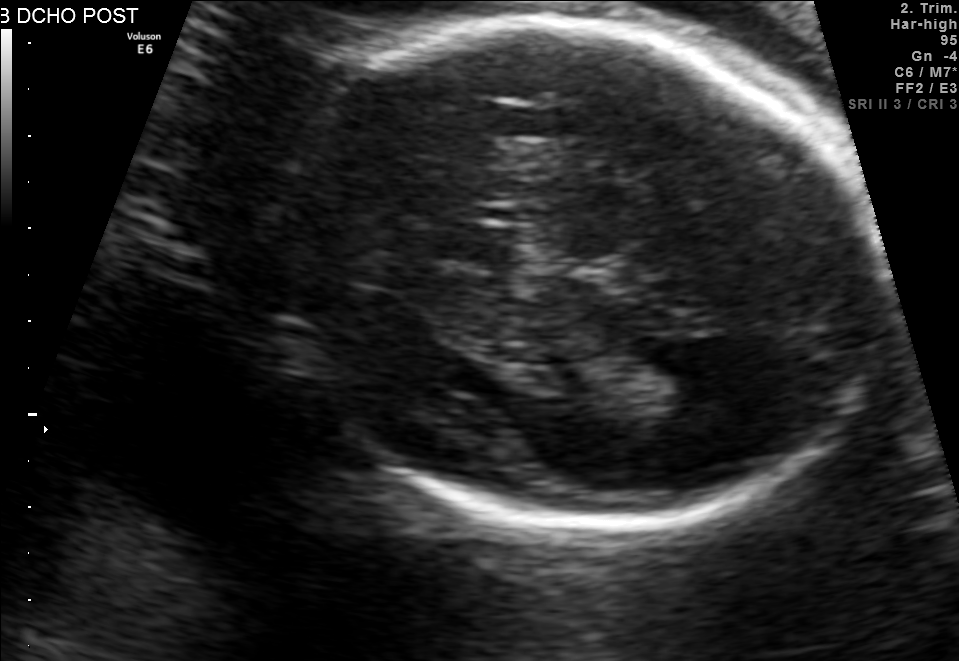
In this fetal brain, trans-thalamic plane, give bounding boxes for the head outline, cavum septum pellucidum (CSP), and lateral ventricle (LV), where visible.

Head: [265,22,878,529]
CSP: [443,221,516,265]